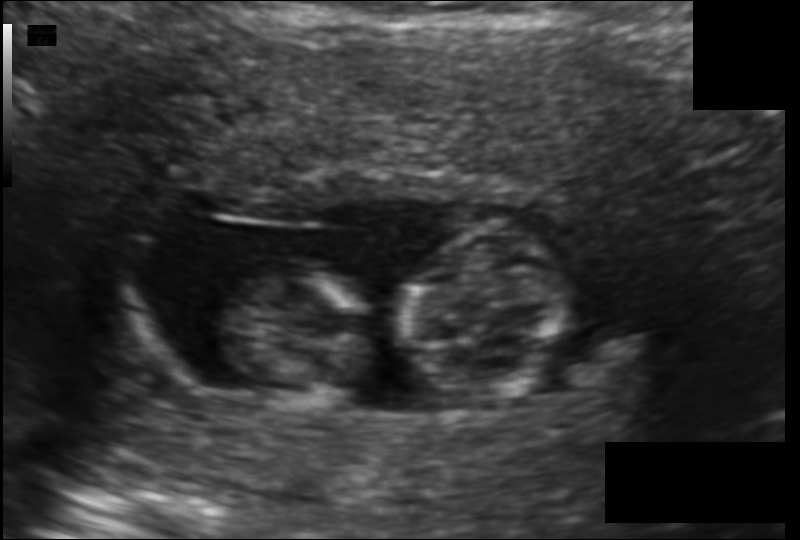
In this fetal head ultrasound, give bounding boxes for the head outline, cavum septum pellucidum (CSP), and lateral ventricle (LV), where visible. Image width: 95.3 mm.

Head: [395,221,571,404]